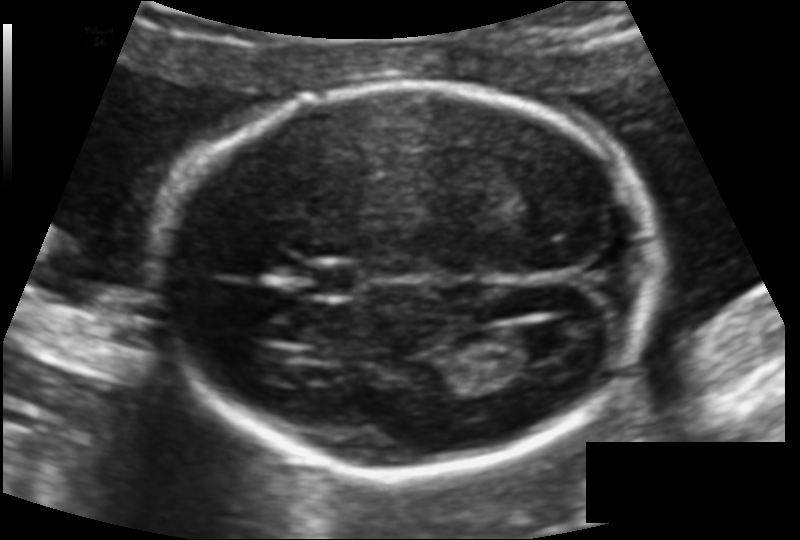
Fetal head ultrasound. Image width: 93.9 mm. Locate the cavum septum pellucidum.

CSP: [303,264,361,299]